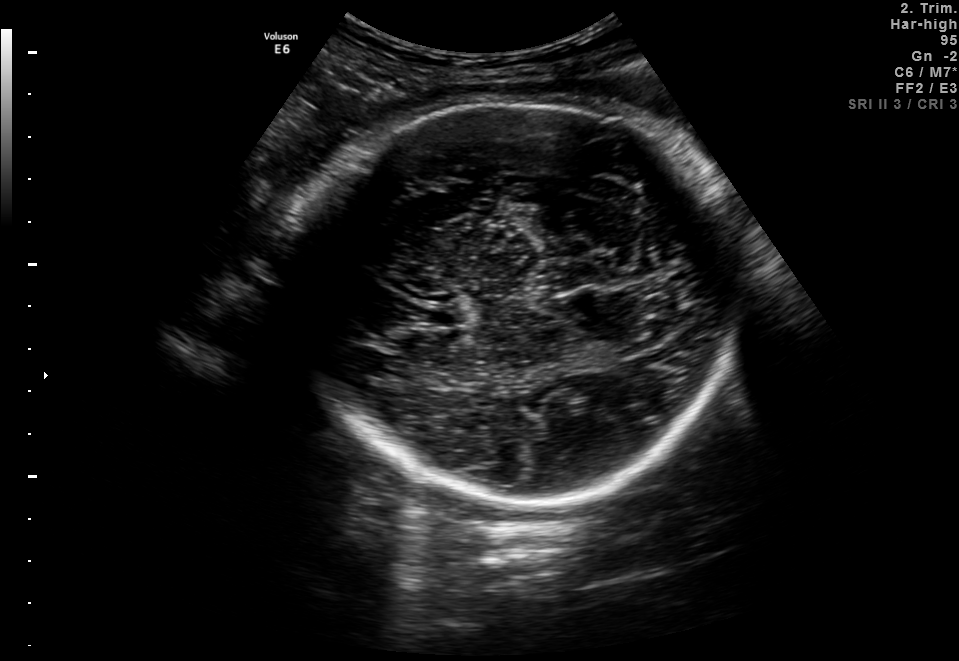
In this fetal brain, trans-thalamic plane, give the bounding box of the fetal head.

[286,100,735,503]